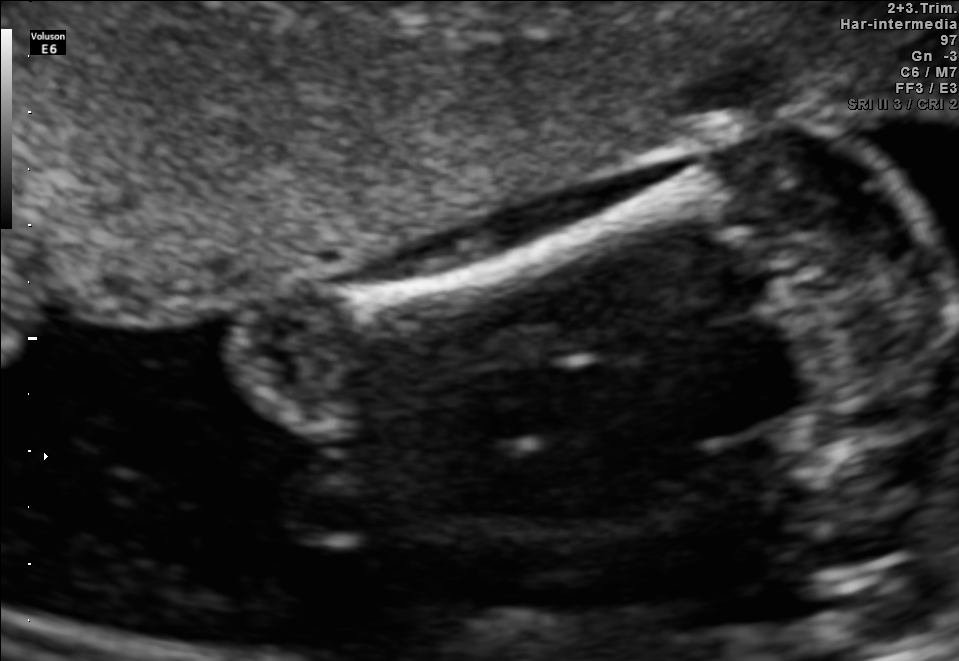
Identify the standard plane in this ultrasound image: fetal abdomen, fetal brain, fetal femur, fetal thorax, maternal cervix, or other. If it's fetal brain and one of the three standard brain planes (trans-thalamic, trans-cerebellum, trans-ventricular), name which.

Fetal femur